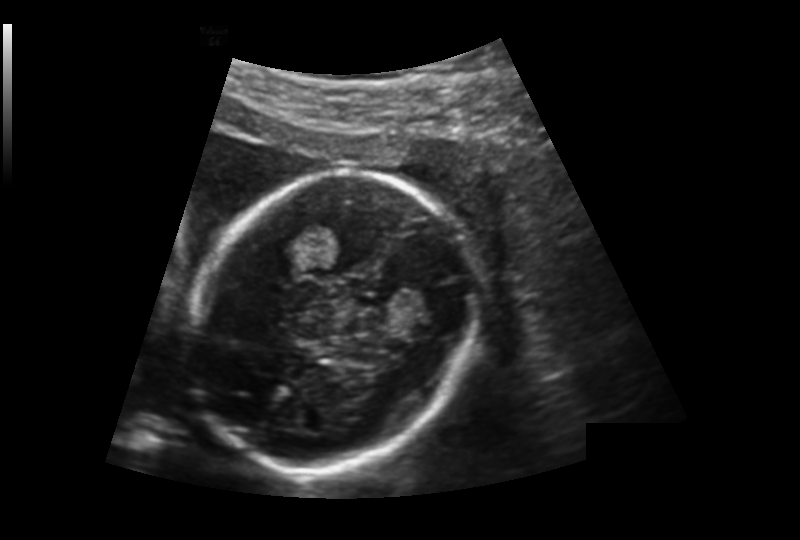
Estimate the fetal head circumference from this 2D ultrasound. Image width: 140.4 mm.

Head circumference: 165.7 mm.